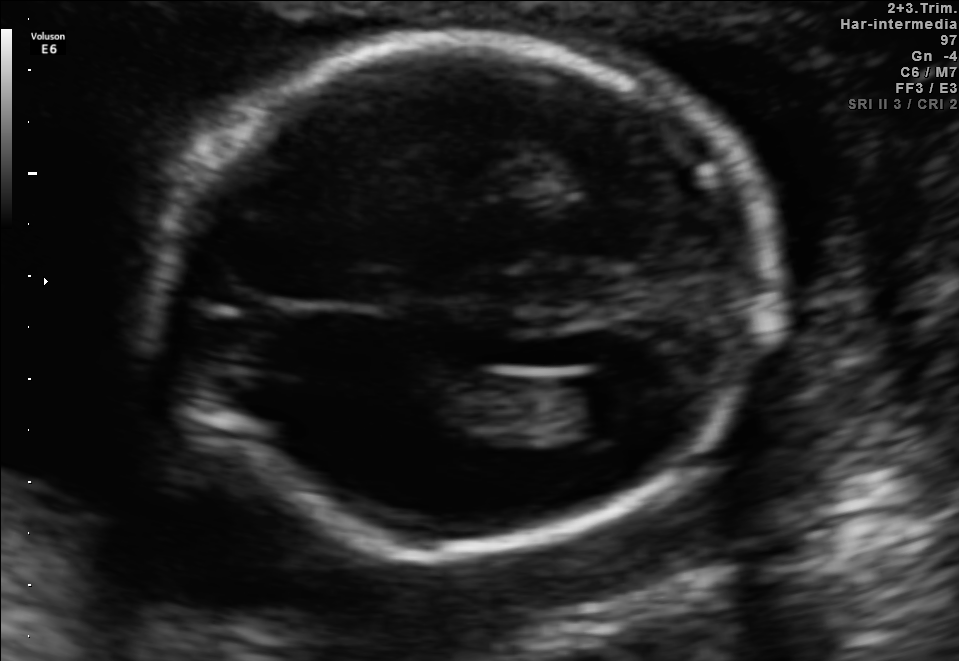
Which standard ultrasound plane is shown: fetal abdomen, fetal brain, fetal femur, fetal thorax, maternal cervix, or other? If it's fetal brain and one of the three standard brain planes (trans-thalamic, trans-cerebellum, trans-ventricular), name which.

Fetal brain (trans-ventricular plane)